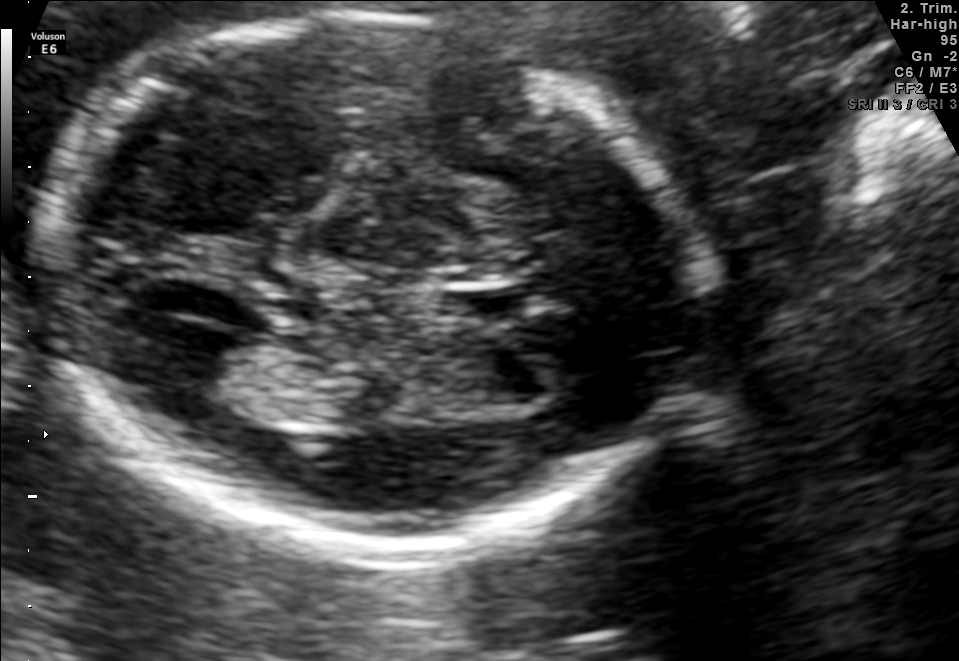
In this fetal brain, trans-thalamic plane, give the bounding box of the cavum septum pellucidum.

[450,283,542,319]